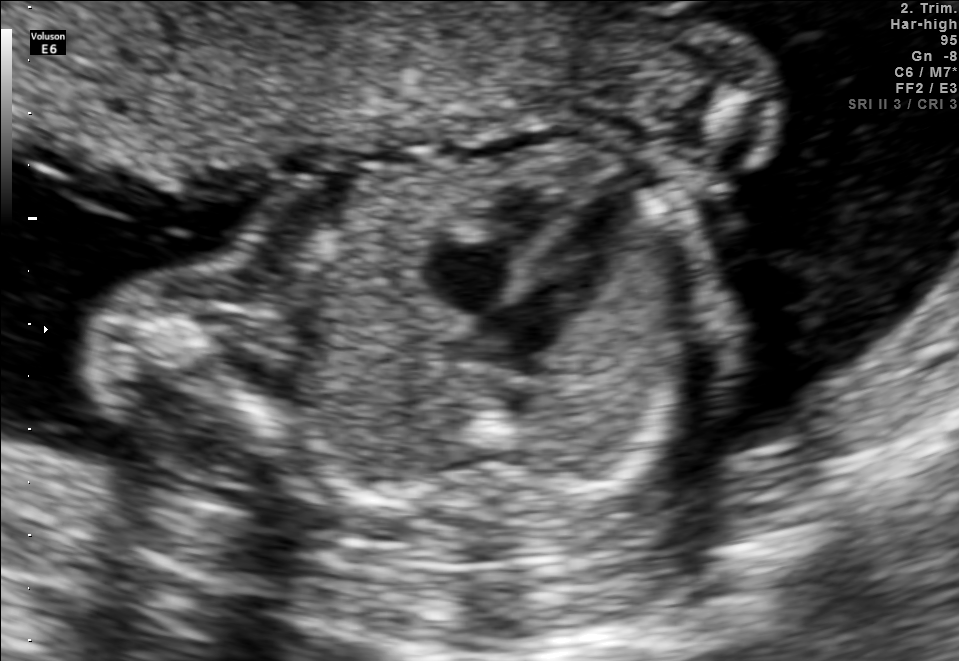
This is a 2D ultrasound frame. Does it show fetal abdomen, fetal brain, fetal femur, fetal thorax, maternal cervix, or other? If it's fetal brain and one of the three standard brain planes (trans-thalamic, trans-cerebellum, trans-ventricular), name which.

Fetal thorax